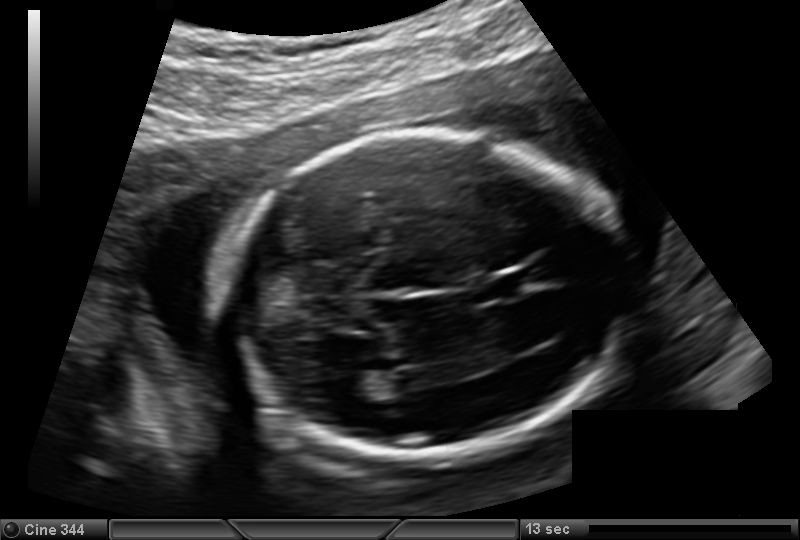
Estimate the fetal head circumference from this 2D ultrasound. Image width: 115.3 mm.

Head circumference: 173.4 mm.